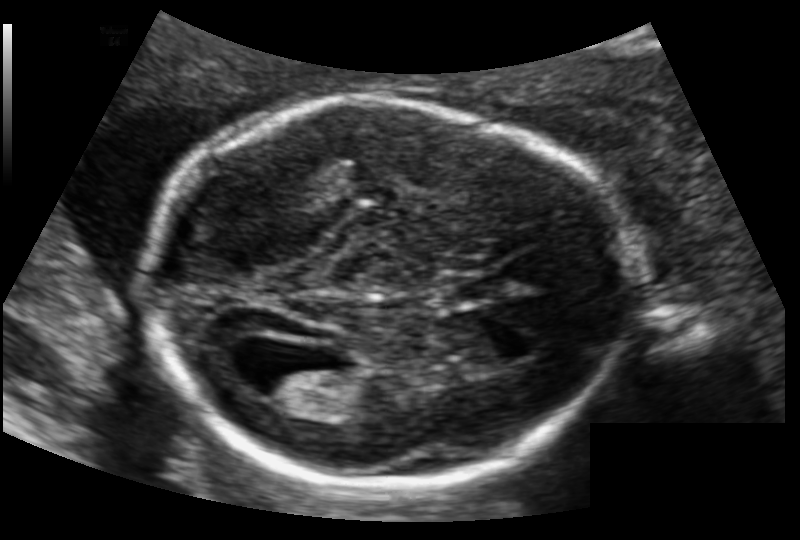
What is the fetal head circumference? Image width is 100.7 mm.

178.3 mm